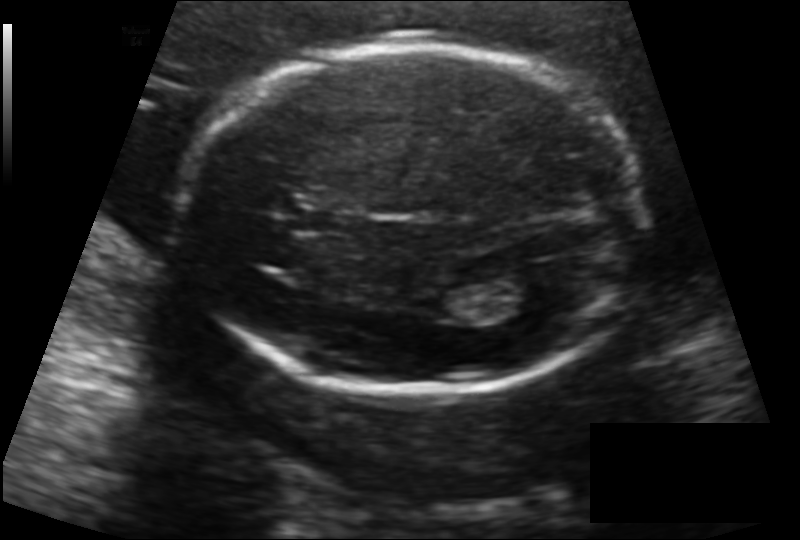
Fetal head ultrasound. Image width: 113.3 mm. Locate the fetal head.

Head: [180,47,647,394]